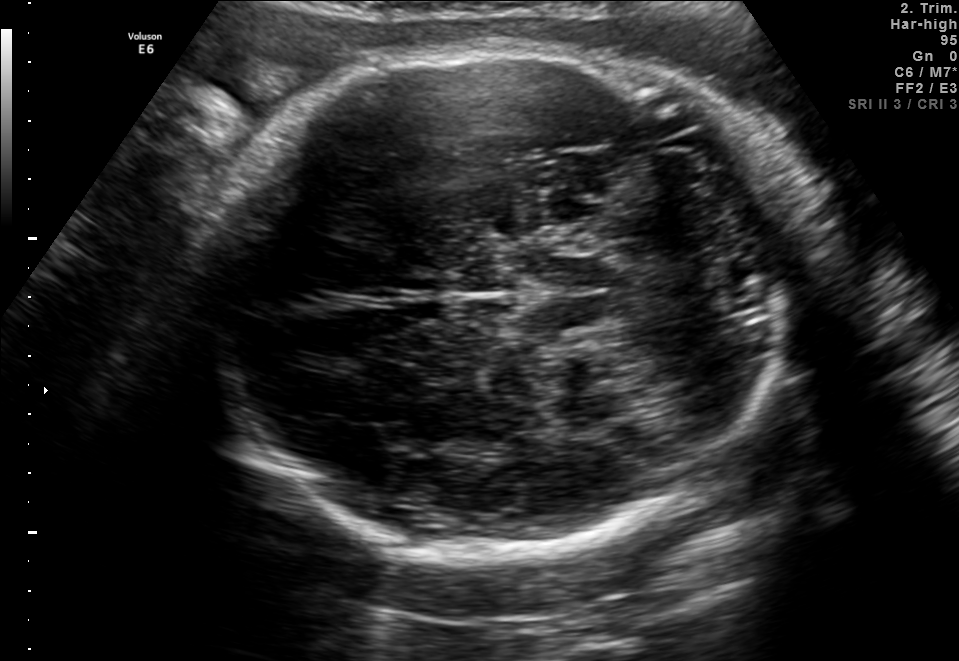
In this fetal brain, trans-thalamic plane, give bounding boxes for the head outline, cavum septum pellucidum (CSP), and lateral ventricle (LV), where visible.

Head: [204,50,785,555]